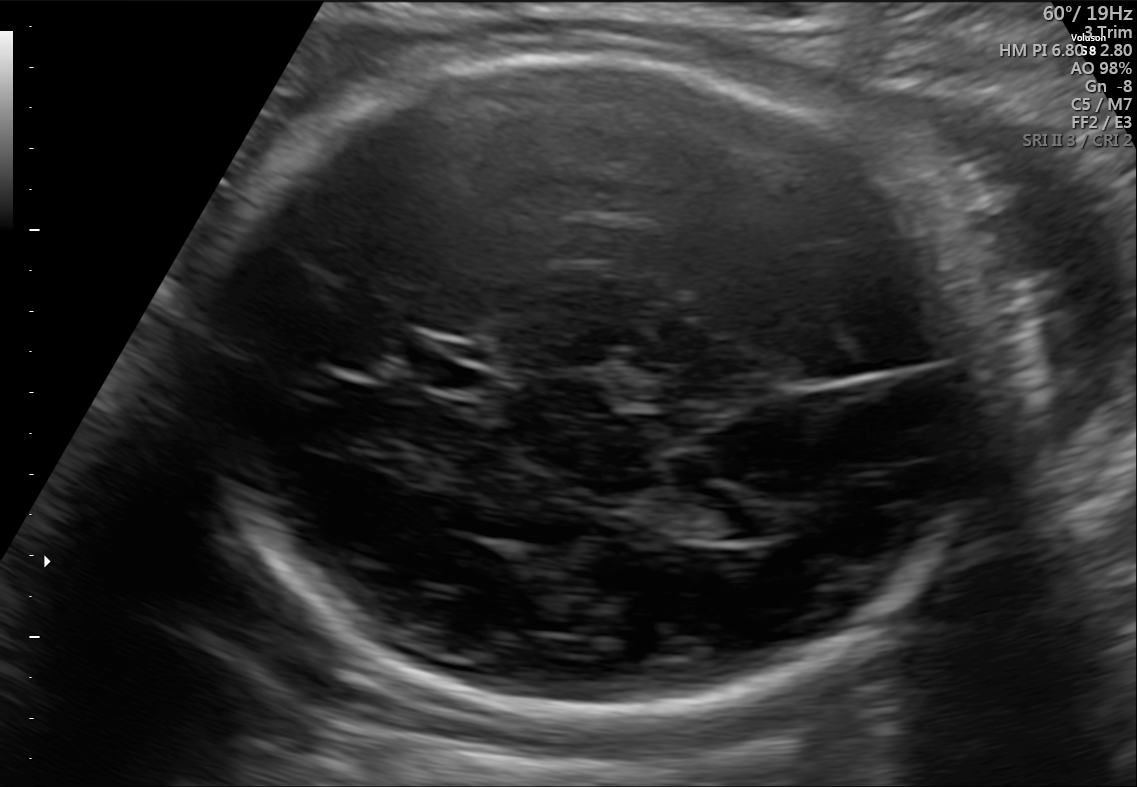
Fetal brain, trans-ventricular plane. Locate the fetal head.

Head: [173,51,988,736]